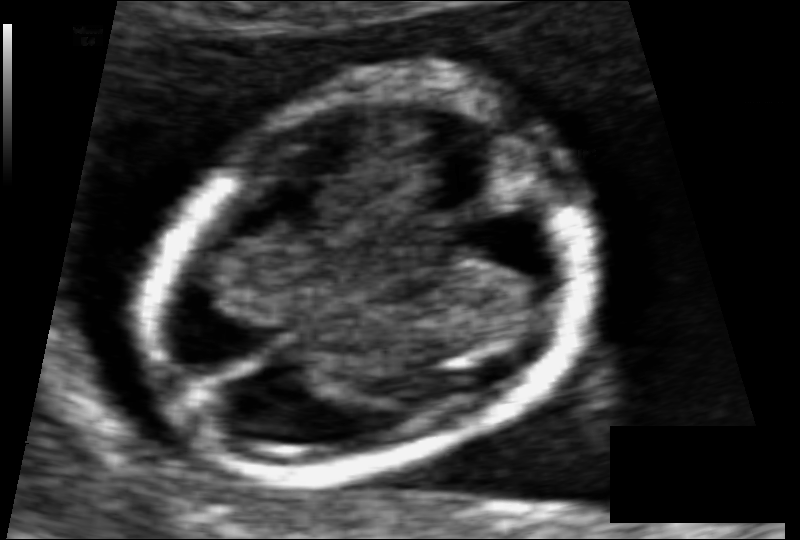
Fetal head ultrasound. Image width: 49.2 mm. Where is the fetal head?

Head bounding box: [143,87,586,477]